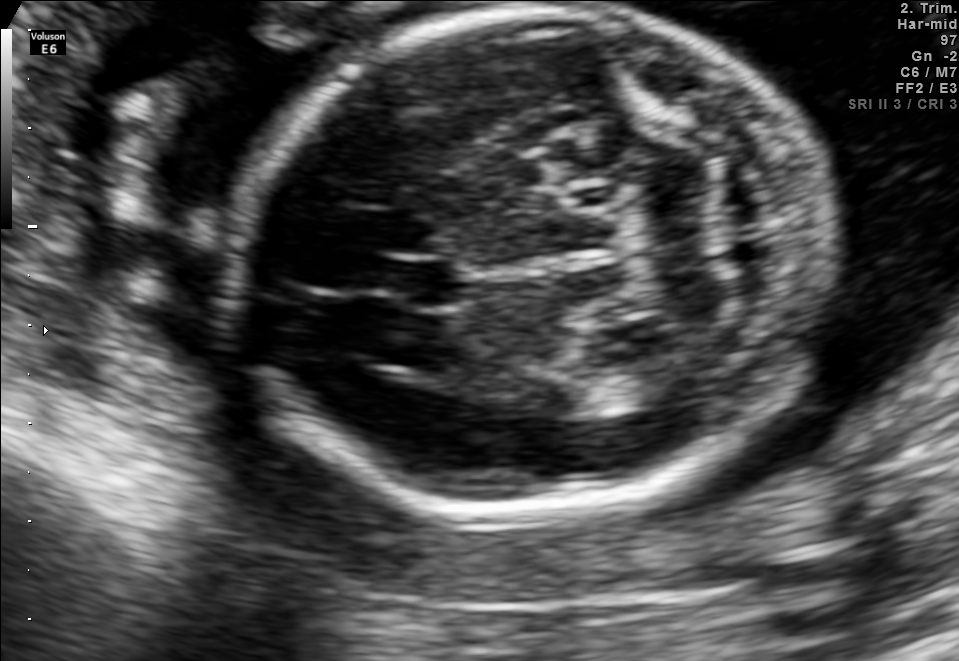
Fetal brain, trans-cerebellum plane. Where is the cavum septum pellucidum?

CSP bounding box: [392,253,463,313]